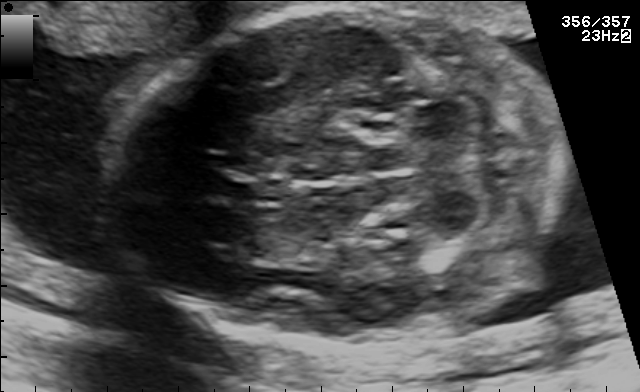
Fetal brain, trans-cerebellum plane. Locate the cavum septum pellucidum.

CSP: [227,176,282,206]